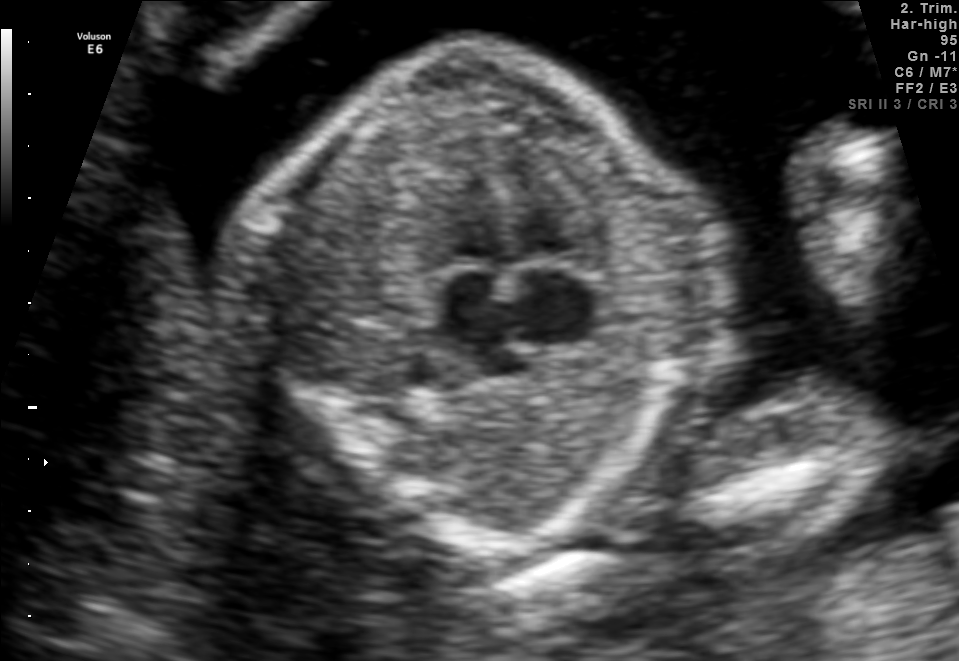
Classify this ultrasound image as one of these — fetal abdomen, fetal brain, fetal femur, fetal thorax, maternal cervix, or other. If it's fetal brain and one of the three standard brain planes (trans-thalamic, trans-cerebellum, trans-ventricular), name which.

Fetal thorax